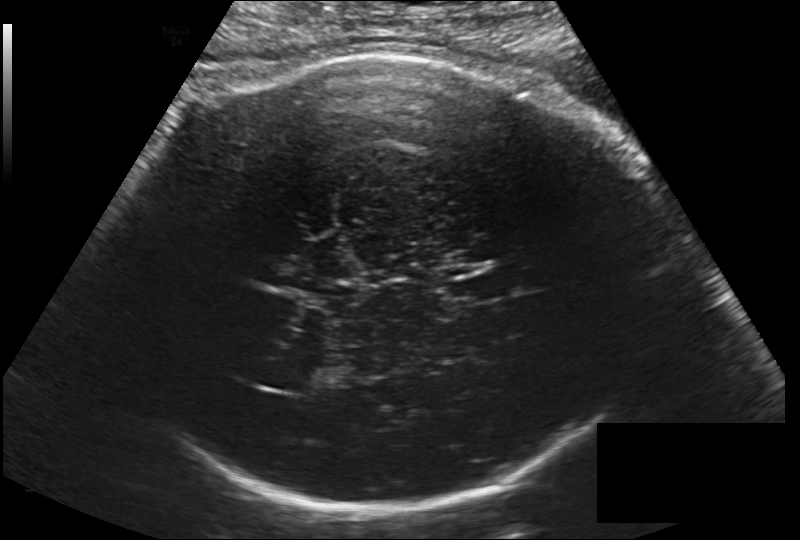
From this fetal ultrasound, estimate the head circumference (image width 162.2 mm).

Head circumference: 331.7 mm.